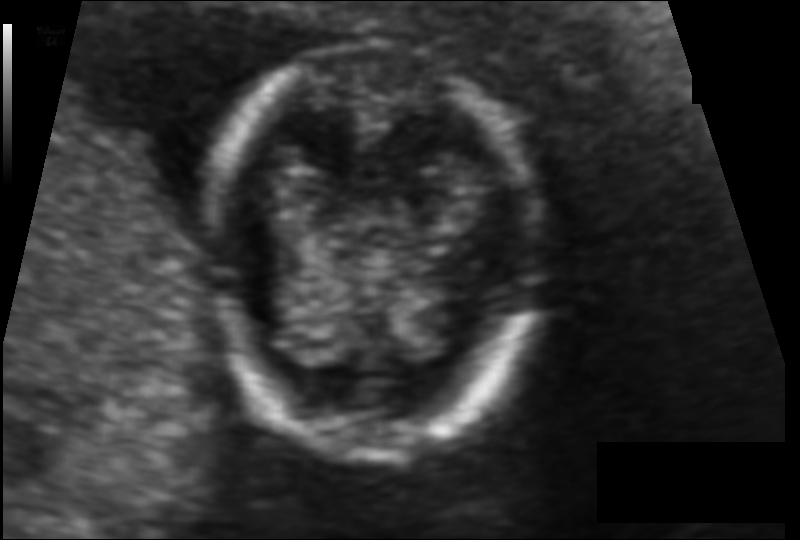
Estimate the fetal head circumference from this 2D ultrasound.

Head circumference: 98.4 mm (image width 63.9 mm).